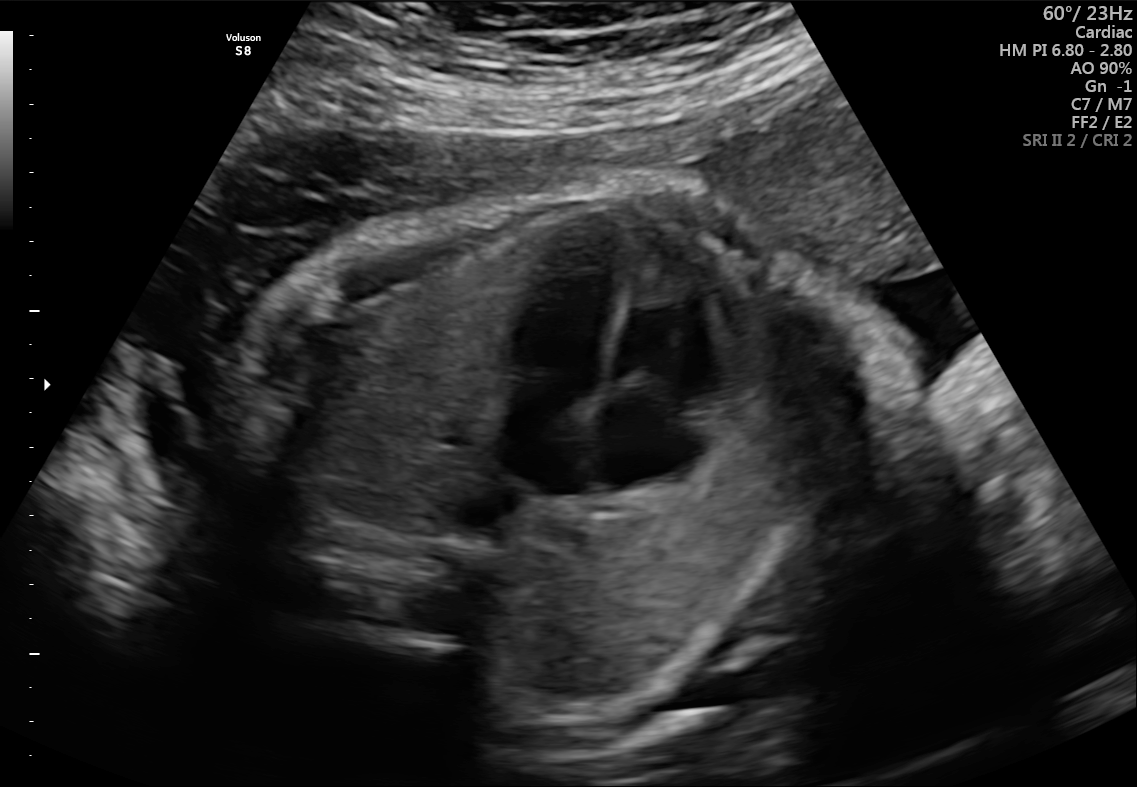
This is a 2D ultrasound frame. Does it show fetal abdomen, fetal brain, fetal femur, fetal thorax, maternal cervix, or other? If it's fetal brain and one of the three standard brain planes (trans-thalamic, trans-cerebellum, trans-ventricular), name which.

Fetal thorax